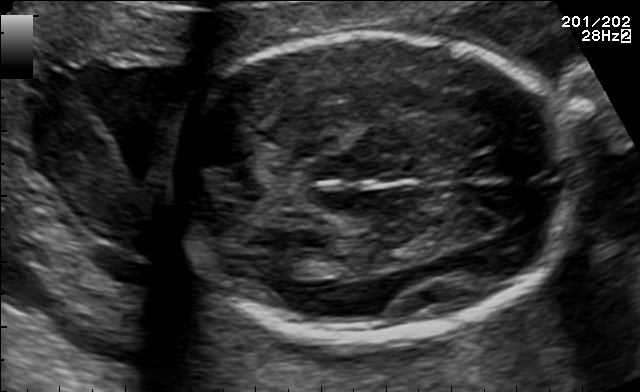
In this fetal brain, trans-thalamic plane, give the bounding box of the lateral ventricle.

[271,249,325,278]